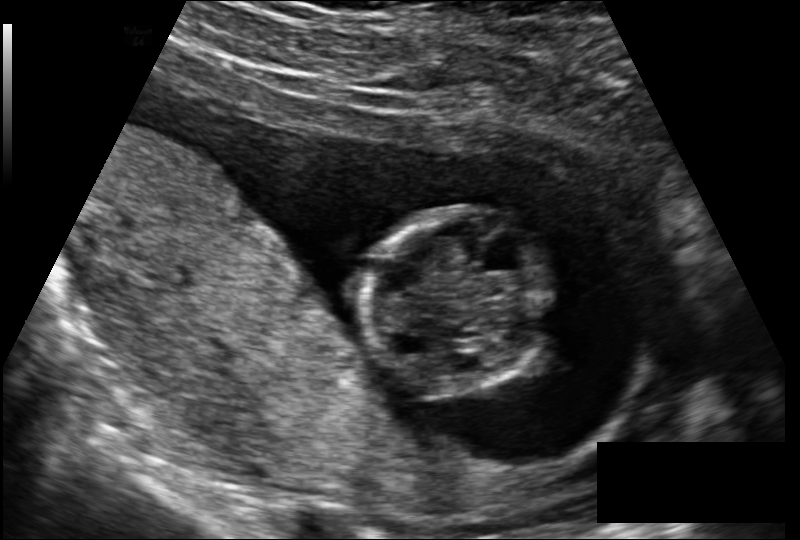
In this fetal head ultrasound, give bounding boxes for the head outline, cavum septum pellucidum (CSP), and lateral ventricle (LV), where visible. Image width: 105.1 mm.

Head: [360,208,552,395]